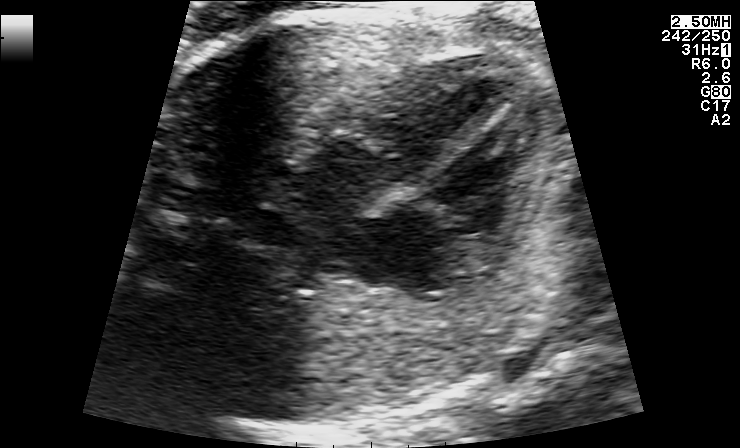
Identify the standard plane in this ultrasound image: fetal abdomen, fetal brain, fetal femur, fetal thorax, maternal cervix, or other. If it's fetal brain and one of the three standard brain planes (trans-thalamic, trans-cerebellum, trans-ventricular), name which.

Fetal thorax